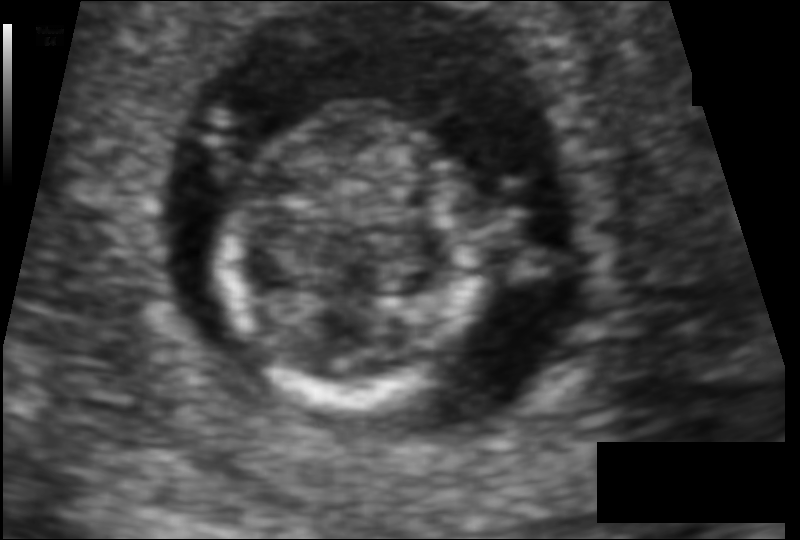
Fetal head ultrasound. Image width: 63.9 mm. Locate the fetal head.

Head: [220,98,490,419]